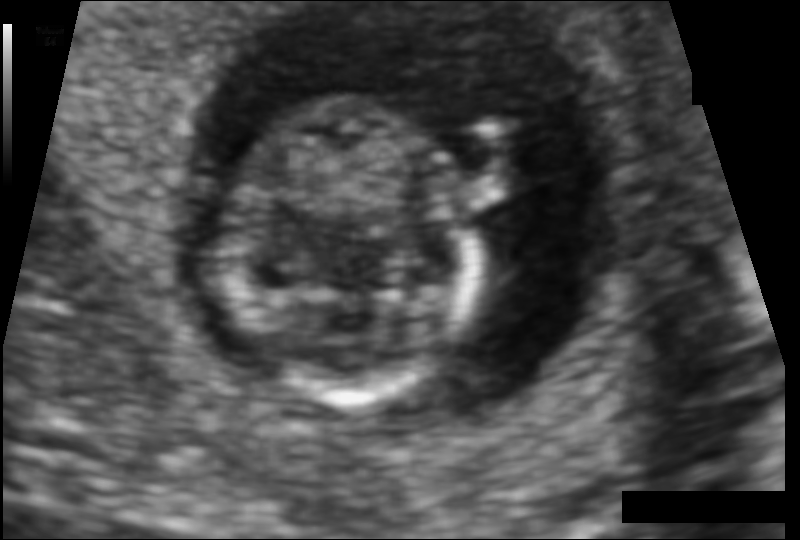
Fetal head ultrasound. Image width: 63.9 mm. Where is the fetal head?

Head bounding box: [221,98,475,401]